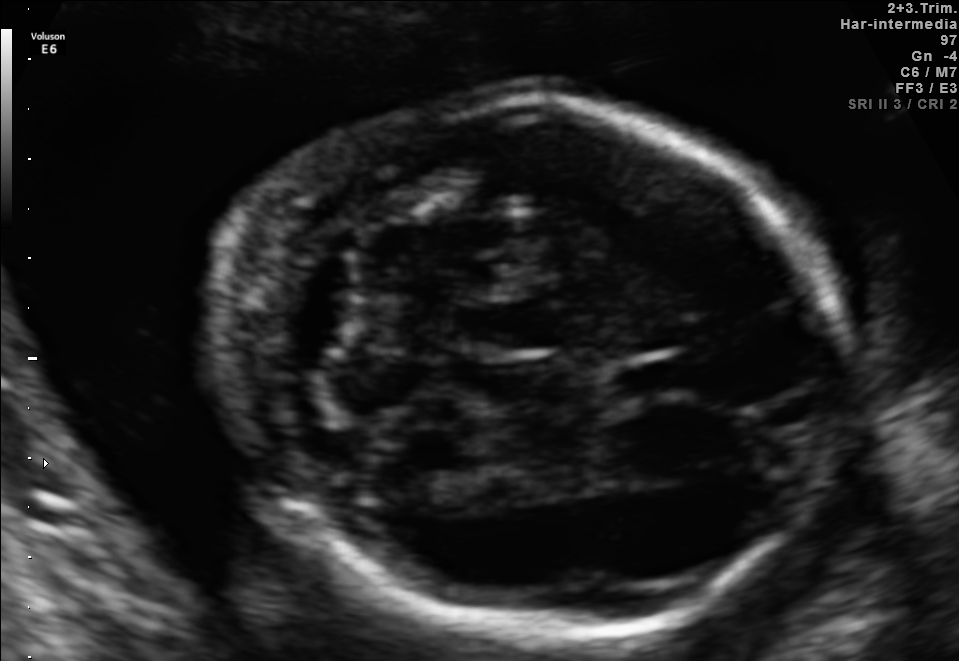
Fetal brain, trans-cerebellum plane. Where is the fetal head?

Head bounding box: [216,94,833,645]